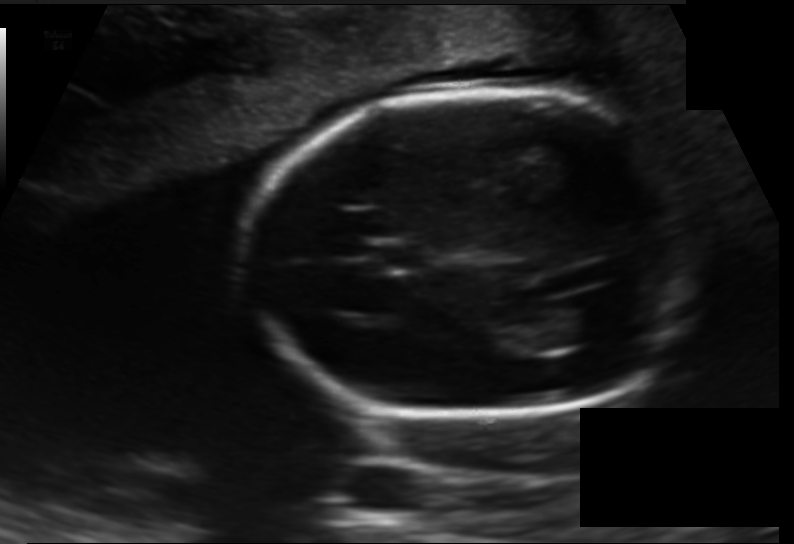
Measure the fetal head circumference shown in this ultrasound image. Image width: 109.8 mm.

Head circumference: 171.2 mm.